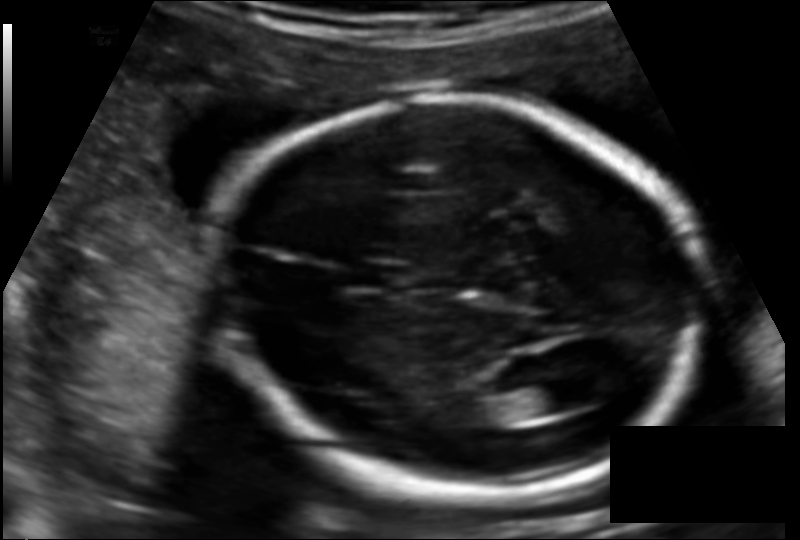
Fetal head ultrasound. Image width: 99.4 mm. Where is the lateral ventricle?

Lateral ventricle bounding box: [501,375,579,424]